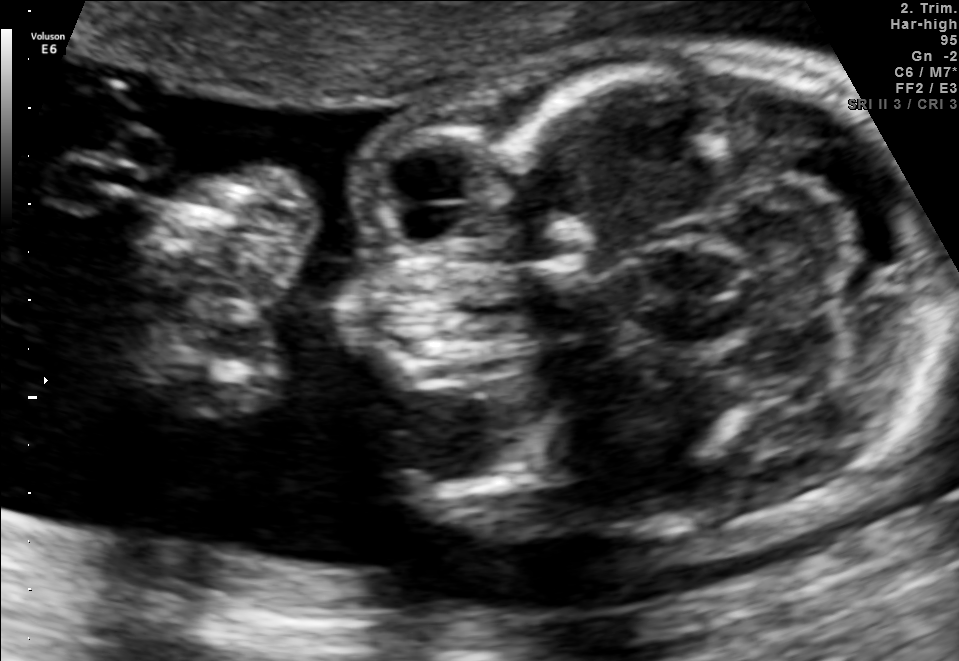
This is a 2D ultrasound frame. Does it show fetal abdomen, fetal brain, fetal femur, fetal thorax, maternal cervix, or other? If it's fetal brain and one of the three standard brain planes (trans-thalamic, trans-cerebellum, trans-ventricular), name which.

Other